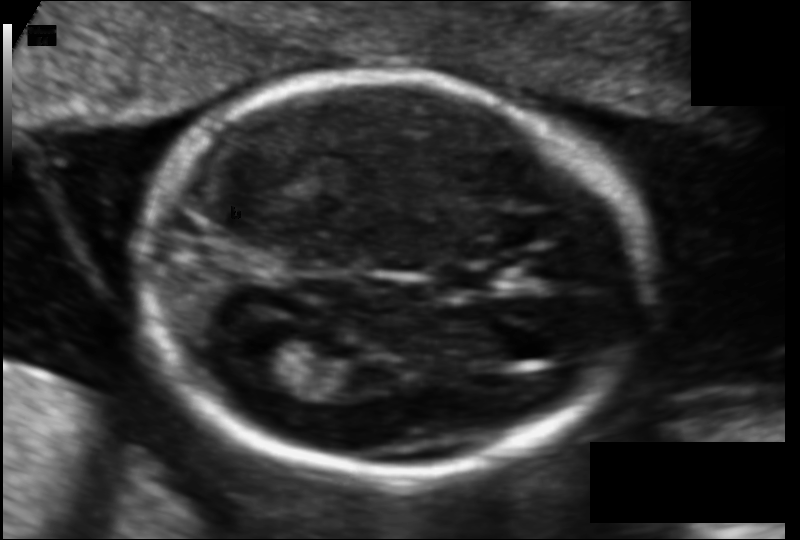
Fetal head ultrasound. Image width: 83.2 mm. Where is the cavum septum pellucidum?

CSP bounding box: [434,265,501,292]